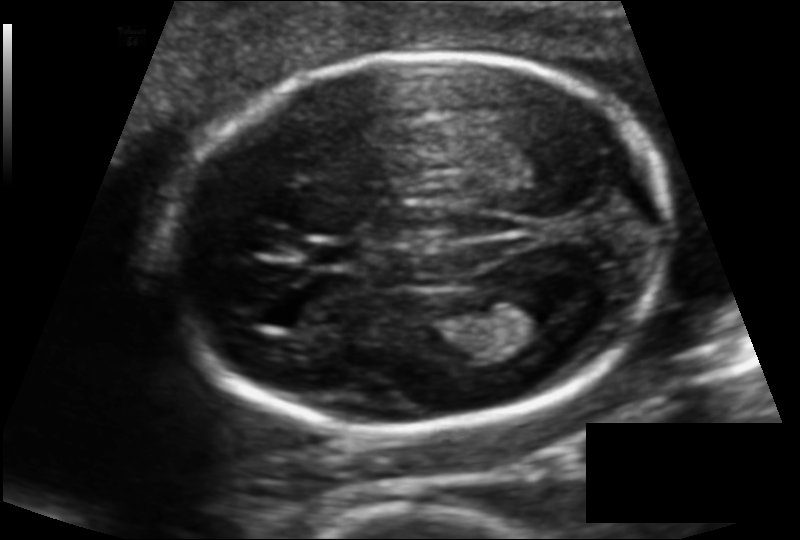
In this fetal head ultrasound, give the bounding box of the lateral ventricle. Image width: 95.8 mm.

[482,269,580,352]